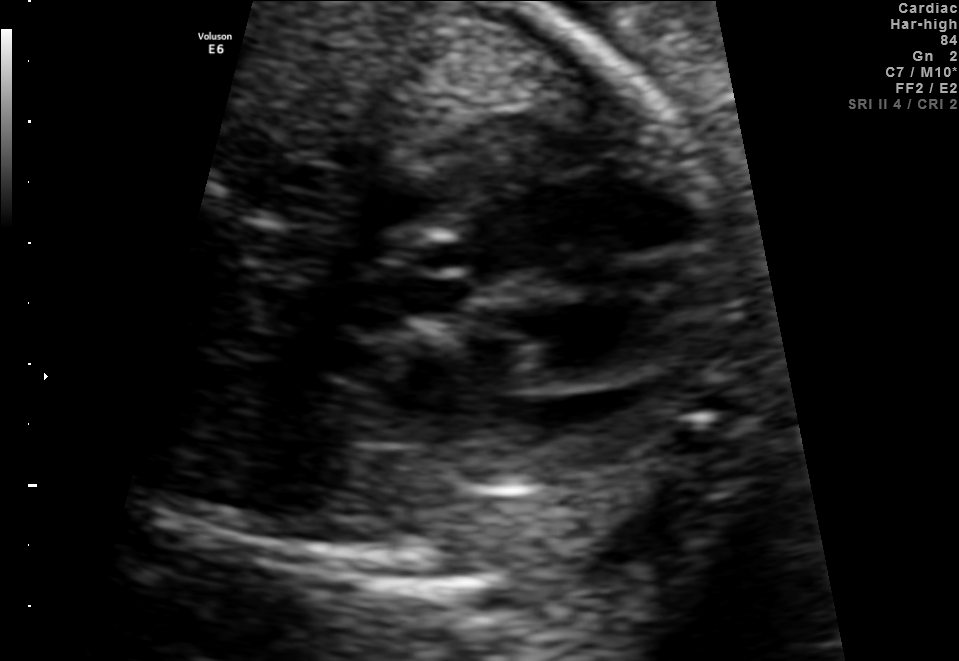
This is a 2D ultrasound frame. Does it show fetal abdomen, fetal brain, fetal femur, fetal thorax, maternal cervix, or other? If it's fetal brain and one of the three standard brain planes (trans-thalamic, trans-cerebellum, trans-ventricular), name which.

Fetal thorax